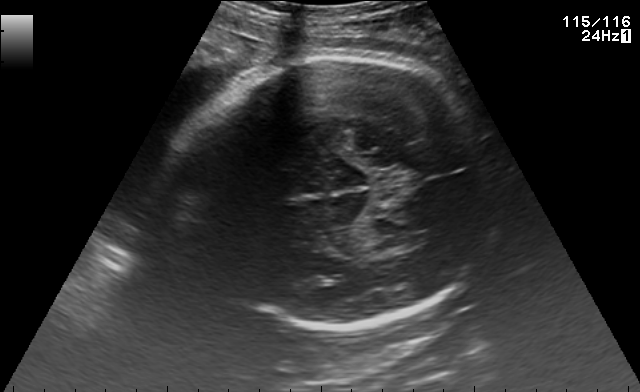
Fetal brain, trans-thalamic plane. Where is the fetal head?

Head bounding box: [163,56,501,330]